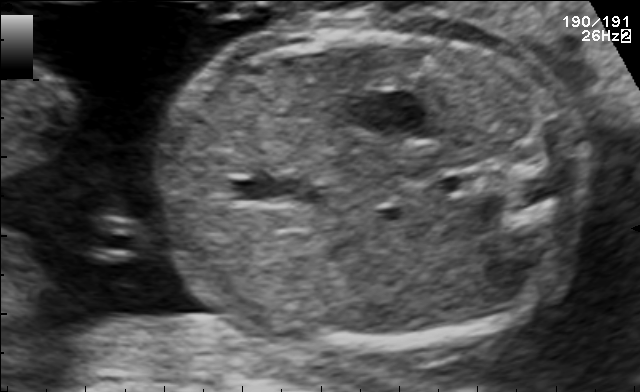
Which standard ultrasound plane is shown: fetal abdomen, fetal brain, fetal femur, fetal thorax, maternal cervix, or other? If it's fetal brain and one of the three standard brain planes (trans-thalamic, trans-cerebellum, trans-ventricular), name which.

Fetal abdomen